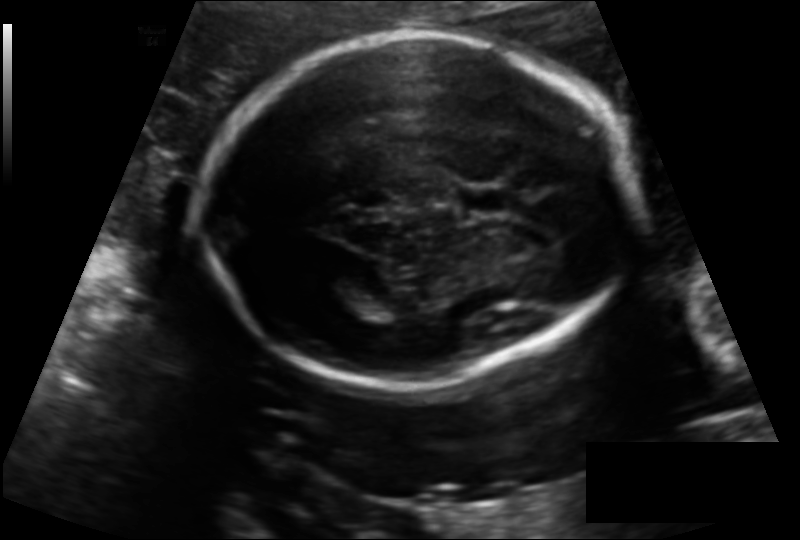
Fetal head ultrasound. Image width: 111.5 mm. Give [x1,y1,x2,y2] bounding boxes for each visible structure among: fetal head, CSP, LV.

Head: [198,33,631,386]
CSP: [456,183,514,218]